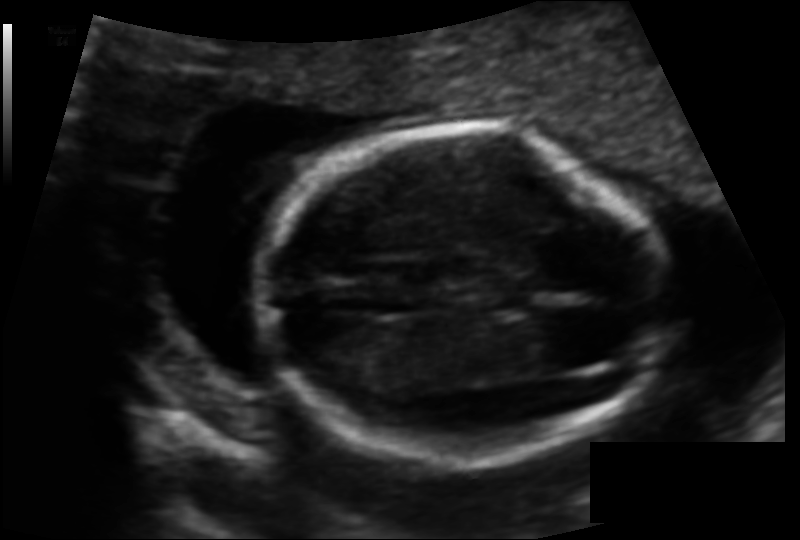
Fetal head ultrasound. Image width: 81.7 mm. Locate the cavum septum pellucidum.

CSP: [486,283,530,312]